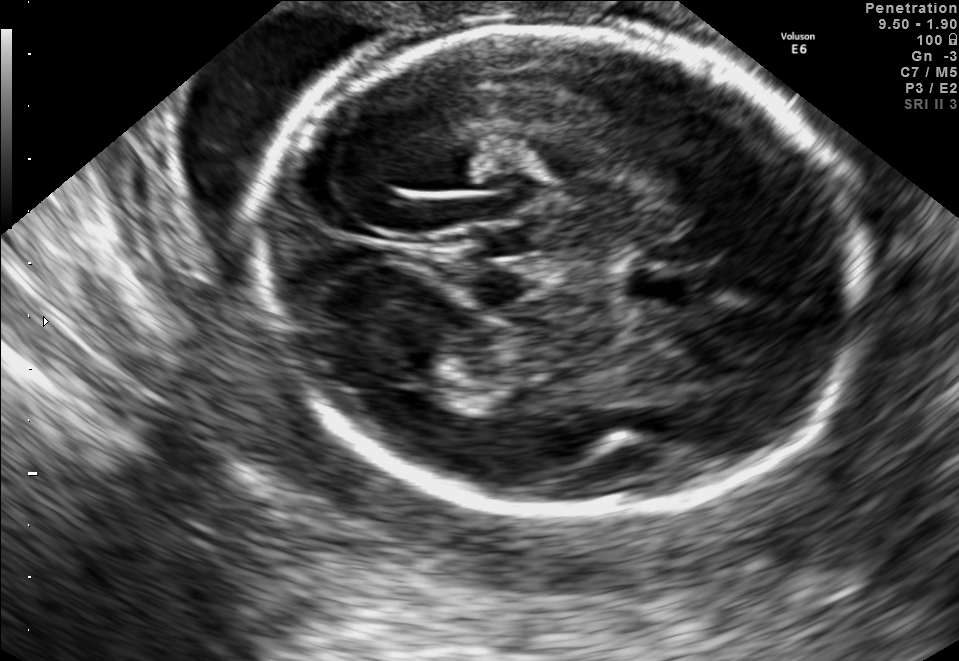
In this fetal brain, trans-thalamic plane, give the bounding box of the lateral ventricle.

[386,359,470,413]